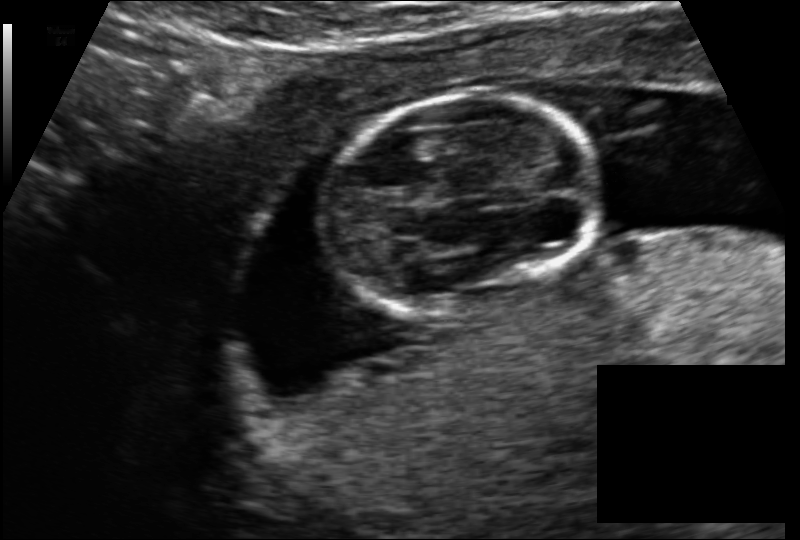
Fetal head ultrasound. Image width: 91.1 mm. Locate the fetal head.

Head: [324,95,596,313]